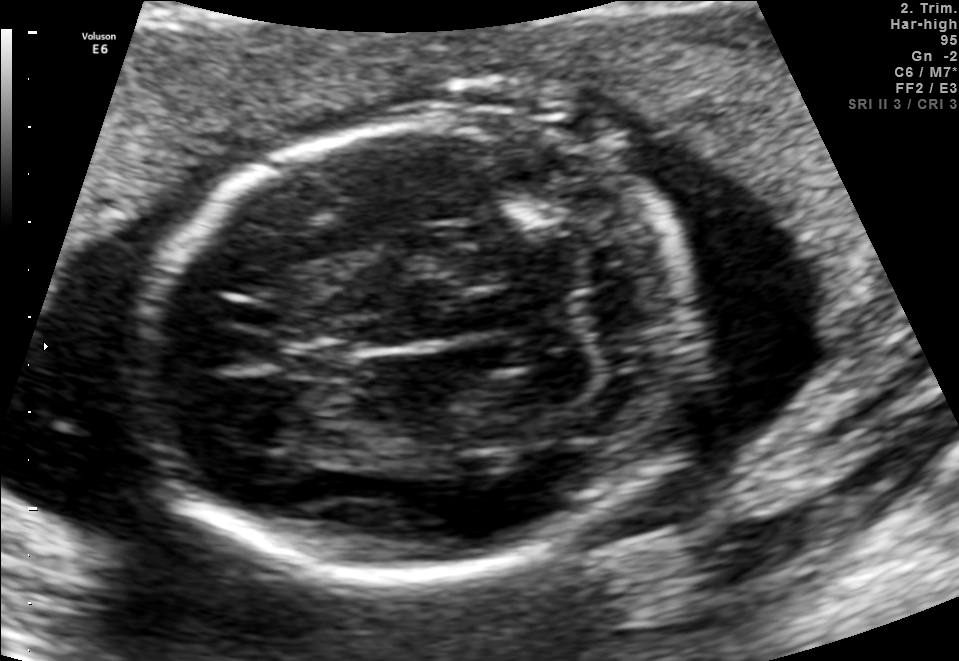
In this fetal brain, trans-cerebellum plane, give the bounding box of the fetal head.

[137,124,688,573]